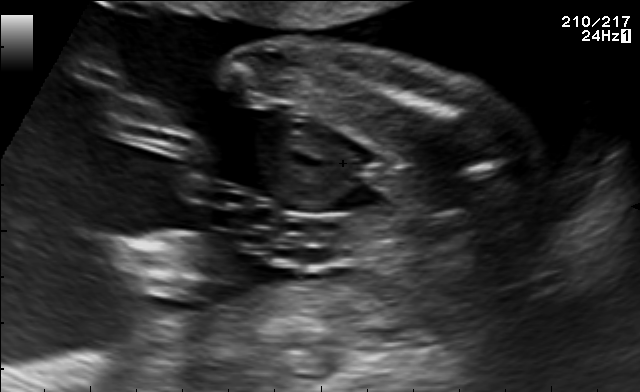
Classify this ultrasound image as one of these — fetal abdomen, fetal brain, fetal femur, fetal thorax, maternal cervix, or other. If it's fetal brain and one of the three standard brain planes (trans-thalamic, trans-cerebellum, trans-ventricular), name which.

Other